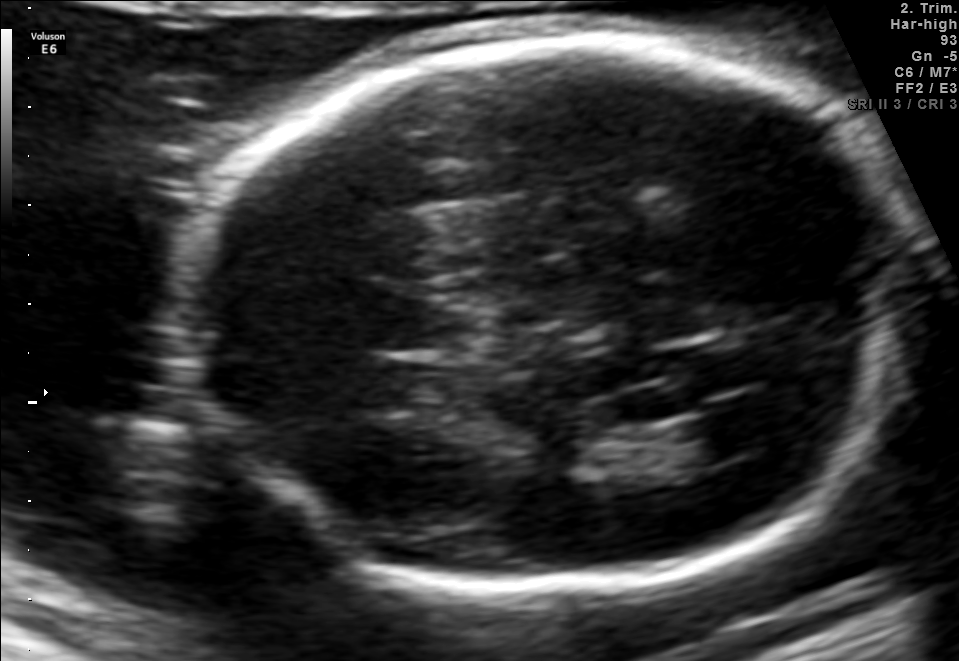
Fetal brain, trans-ventricular plane. Where is the cavum septum pellucidum?

CSP bounding box: [366,293,485,359]